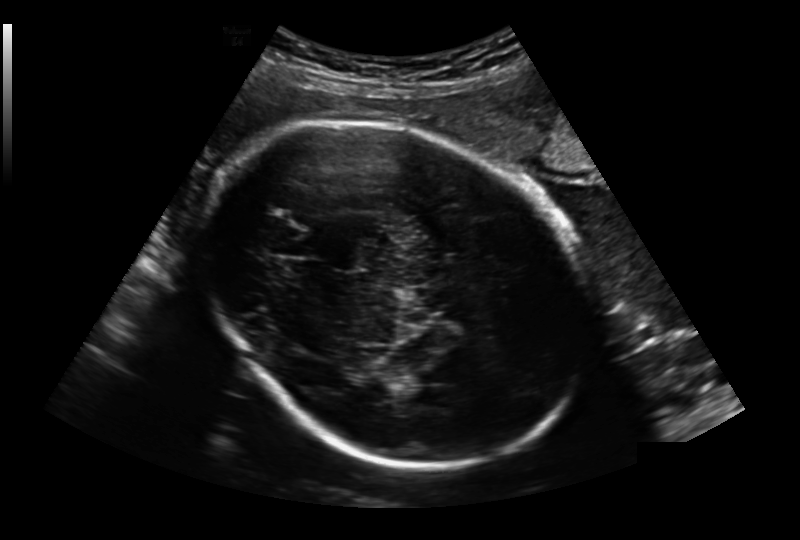
Fetal head ultrasound. Image width: 188.7 mm. Locate the fetal head and, if visible, the cavum septum pellucidum (CSP) and lateral ventricle (LV). Give bounding boxes as [x1,y1,x2,y2].

Head: [202,121,593,465]